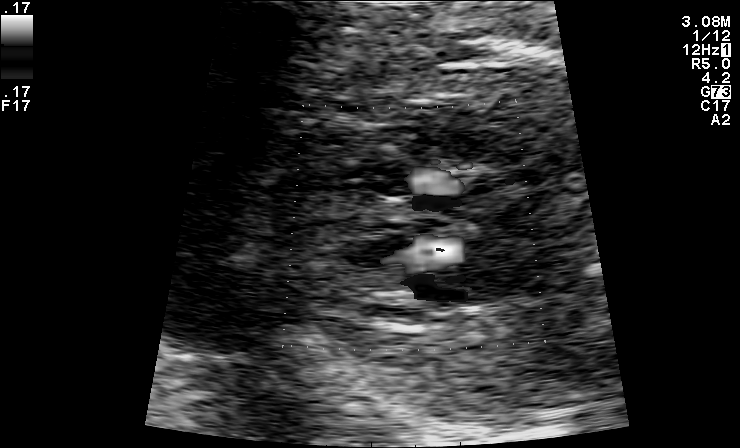
Identify the standard plane in this ultrasound image: fetal abdomen, fetal brain, fetal femur, fetal thorax, maternal cervix, or other. If it's fetal brain and one of the three standard brain planes (trans-thalamic, trans-cerebellum, trans-ventricular), name which.

Other